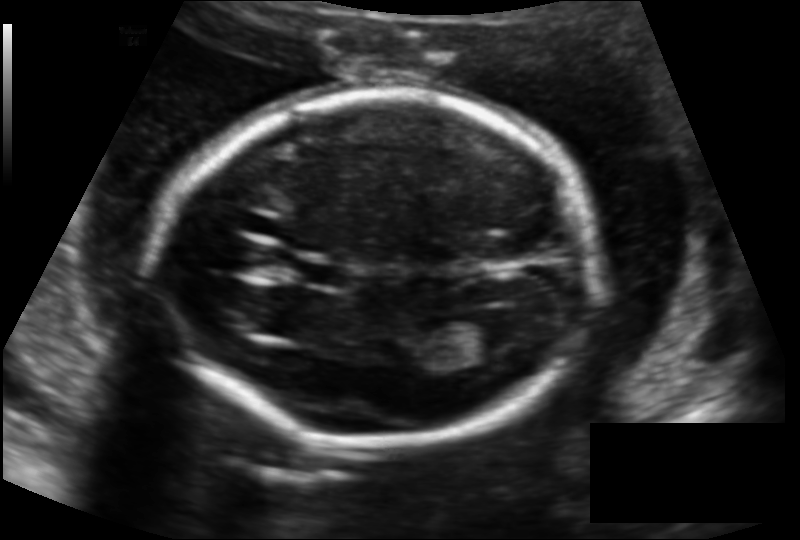
Fetal head ultrasound. Image width: 108.6 mm. Locate the fetal head and, if visible, the cavum septum pellucidum (CSP) and lateral ventricle (LV). Give bounding boxes as [x1,y1,x2,y2].

Head: [160,91,595,444]
CSP: [300,258,352,291]
Lateral ventricle: [457,306,528,359]